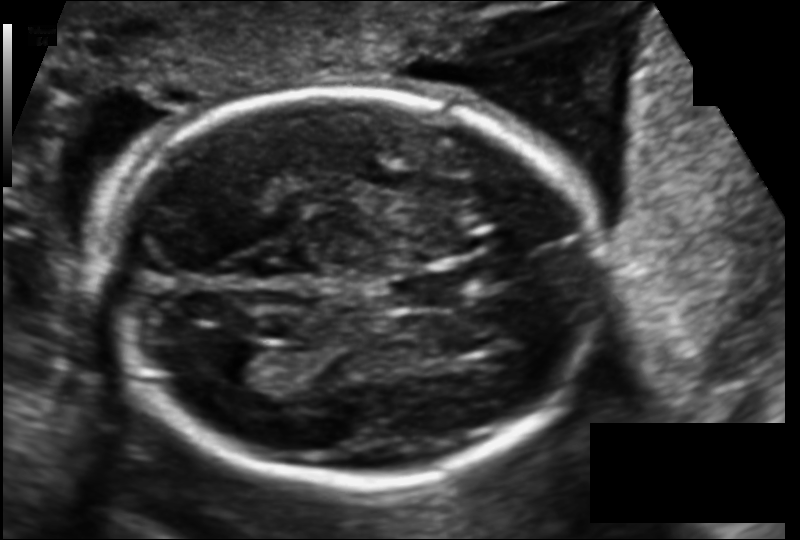
Fetal head ultrasound. Image width: 104.3 mm. Where is the cavum septum pellucidum?

CSP bounding box: [386,266,466,313]